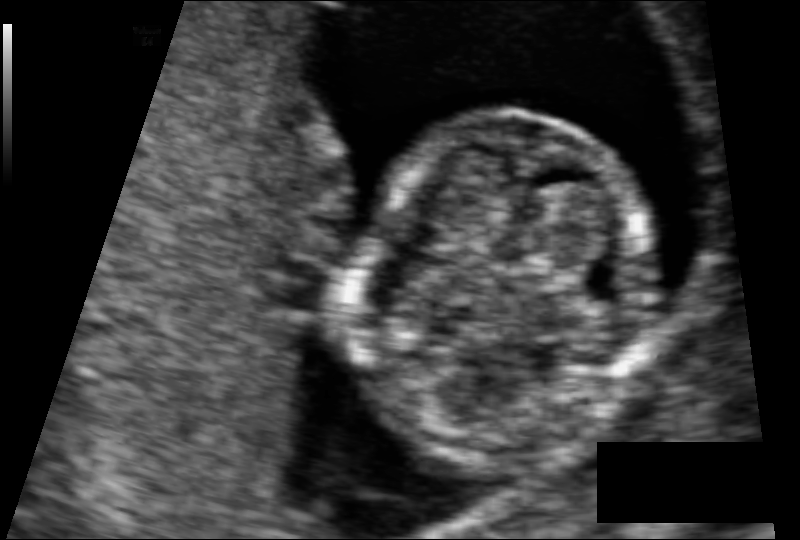
Fetal head ultrasound. Image width: 58.9 mm. Where is the fetal head?

Head bounding box: [358,112,657,464]